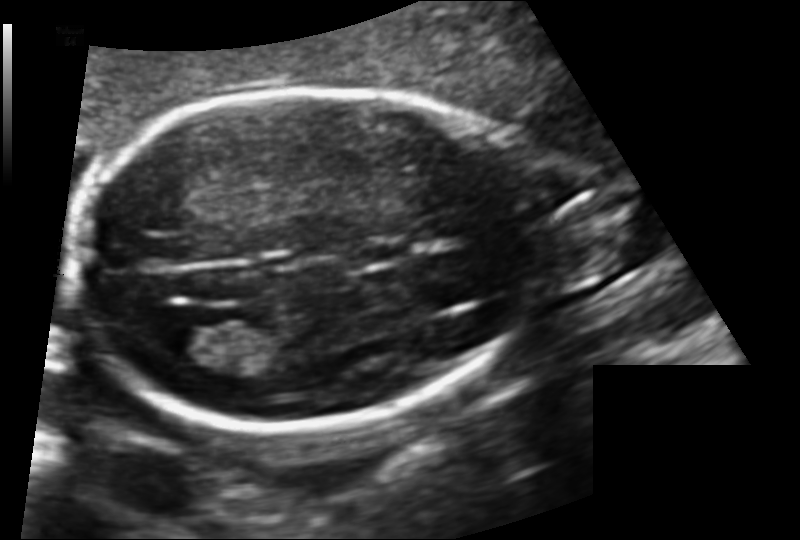
Fetal head ultrasound. Image width: 102.4 mm. Locate the fetal head.

Head: [80,90,545,427]